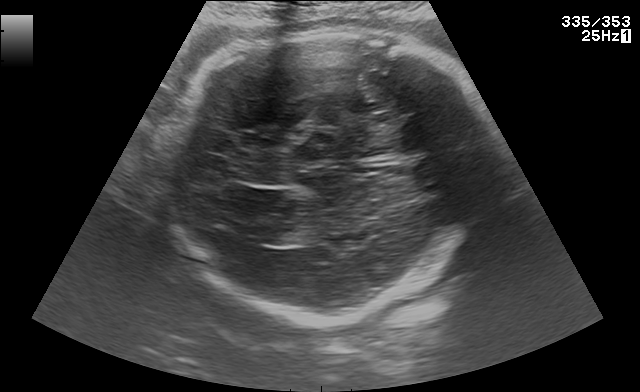
Fetal brain, trans-thalamic plane. Locate the fetal head.

Head: [169,26,502,321]